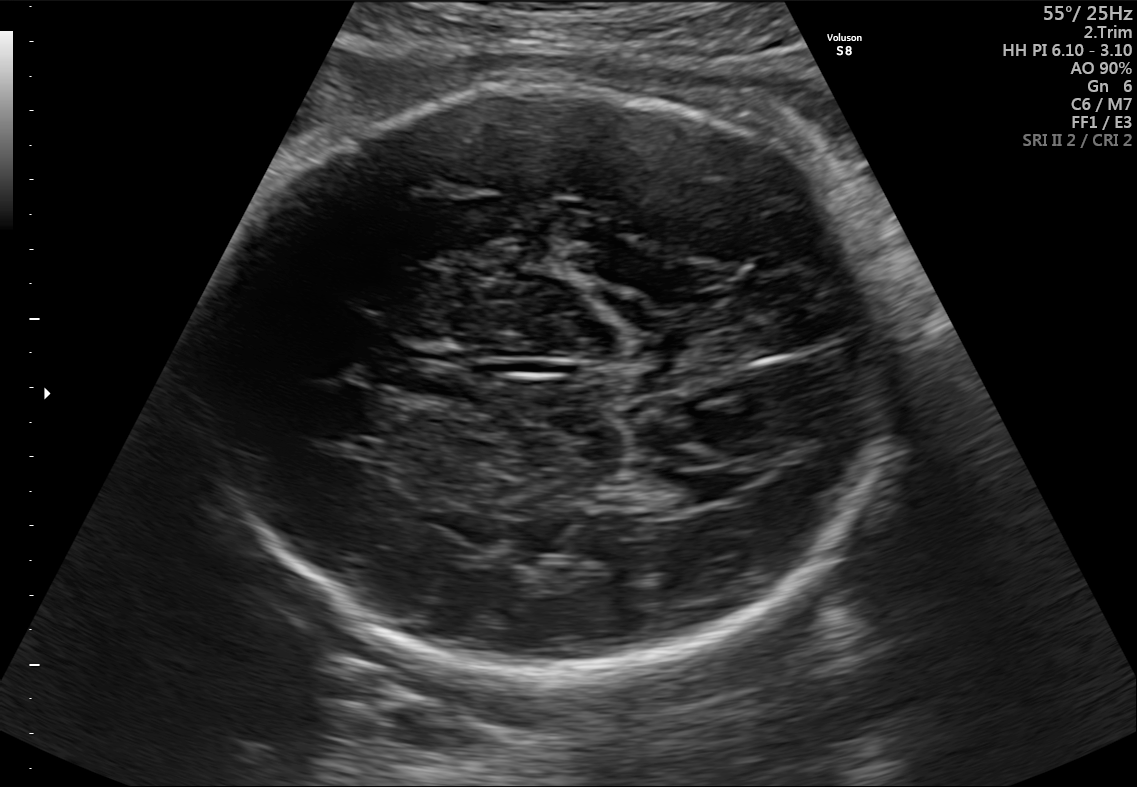
Fetal brain, trans-thalamic plane. Where is the cavum septum pellucidum?

CSP bounding box: [394,362,481,405]